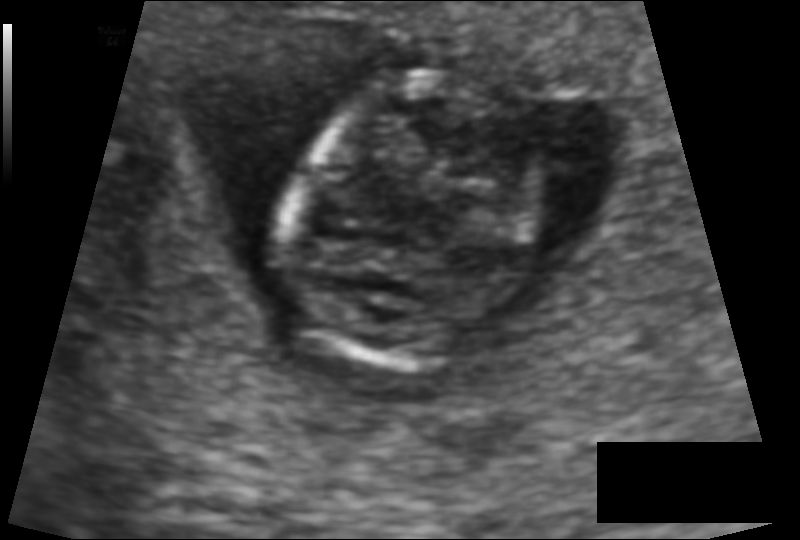
Estimate the fetal head circumference from this 2D ultrasound. Image width: 72.8 mm.

Head circumference: 79.6 mm.